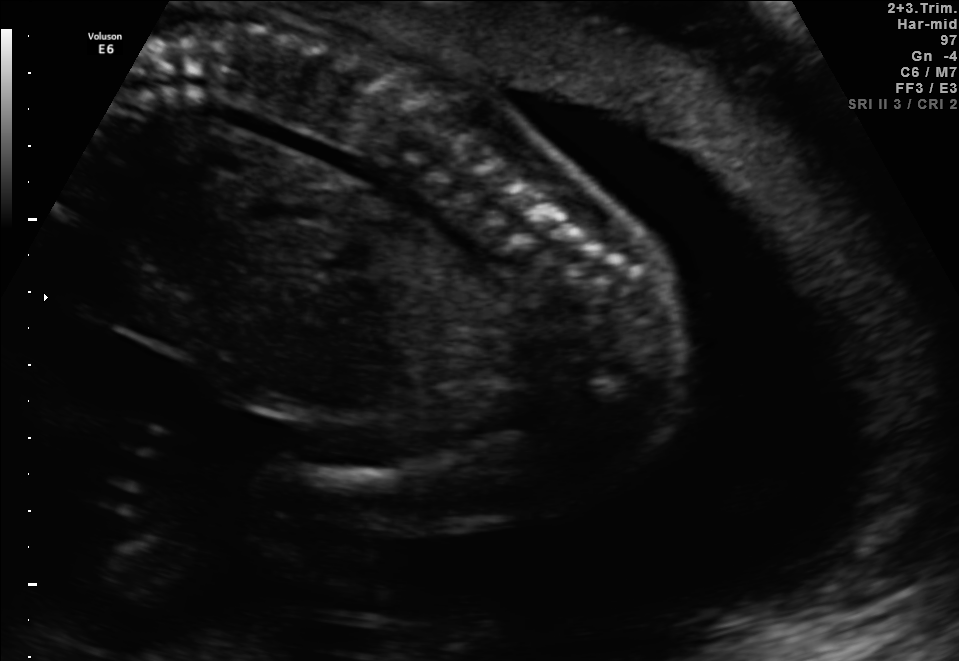
Identify the standard plane in this ultrasound image: fetal abdomen, fetal brain, fetal femur, fetal thorax, maternal cervix, or other. If it's fetal brain and one of the three standard brain planes (trans-thalamic, trans-cerebellum, trans-ventricular), name which.

Other